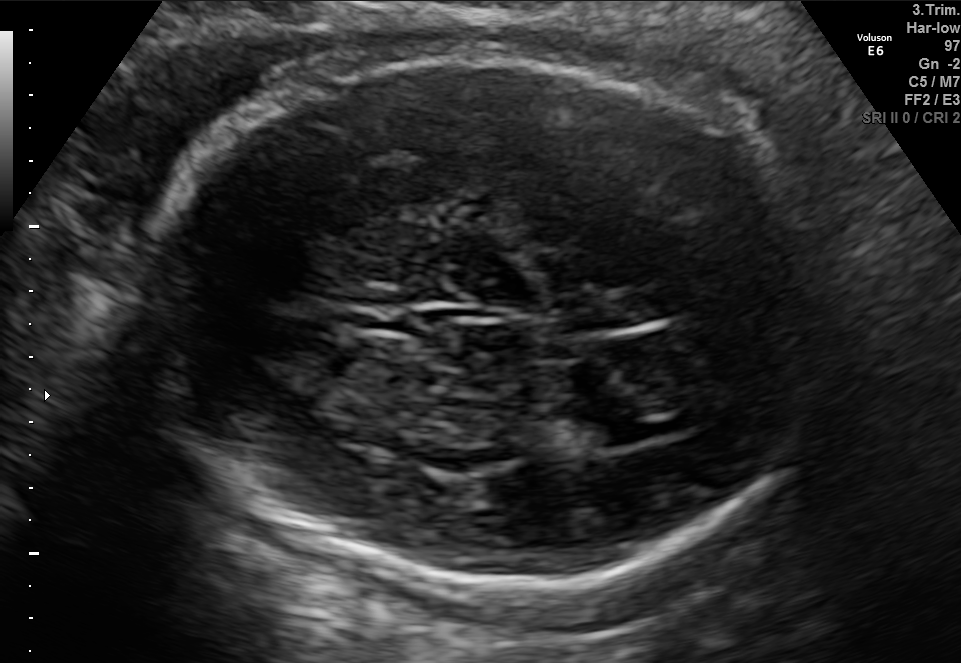
Fetal brain, trans-ventricular plane. Locate the fetal head and, if visible, the cavum septum pellucidum (CSP) and lateral ventricle (LV). Give bounding boxes as [x1,y1,x2,y2].

Head: [141,51,838,590]
CSP: [342,295,421,337]
Lateral ventricle: [605,419,657,447]